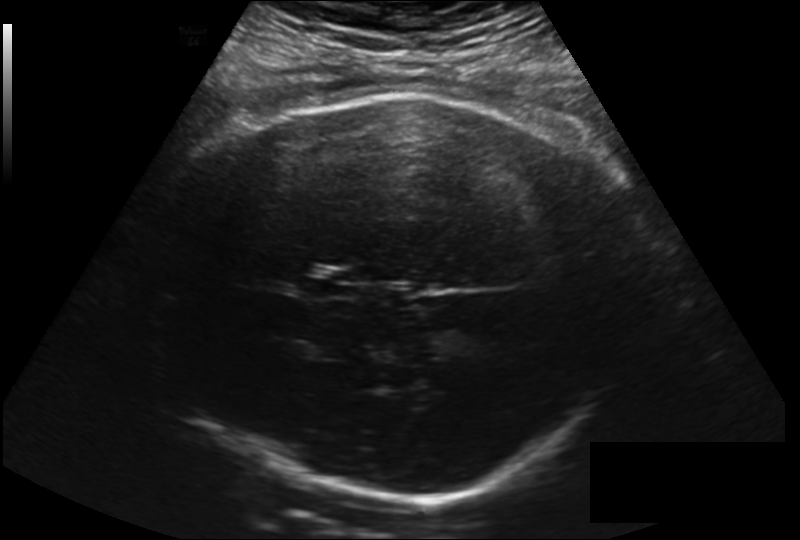
In this fetal head ultrasound, give the bounding box of the fetal head. Image width: 179.8 mm.

[155,91,628,504]